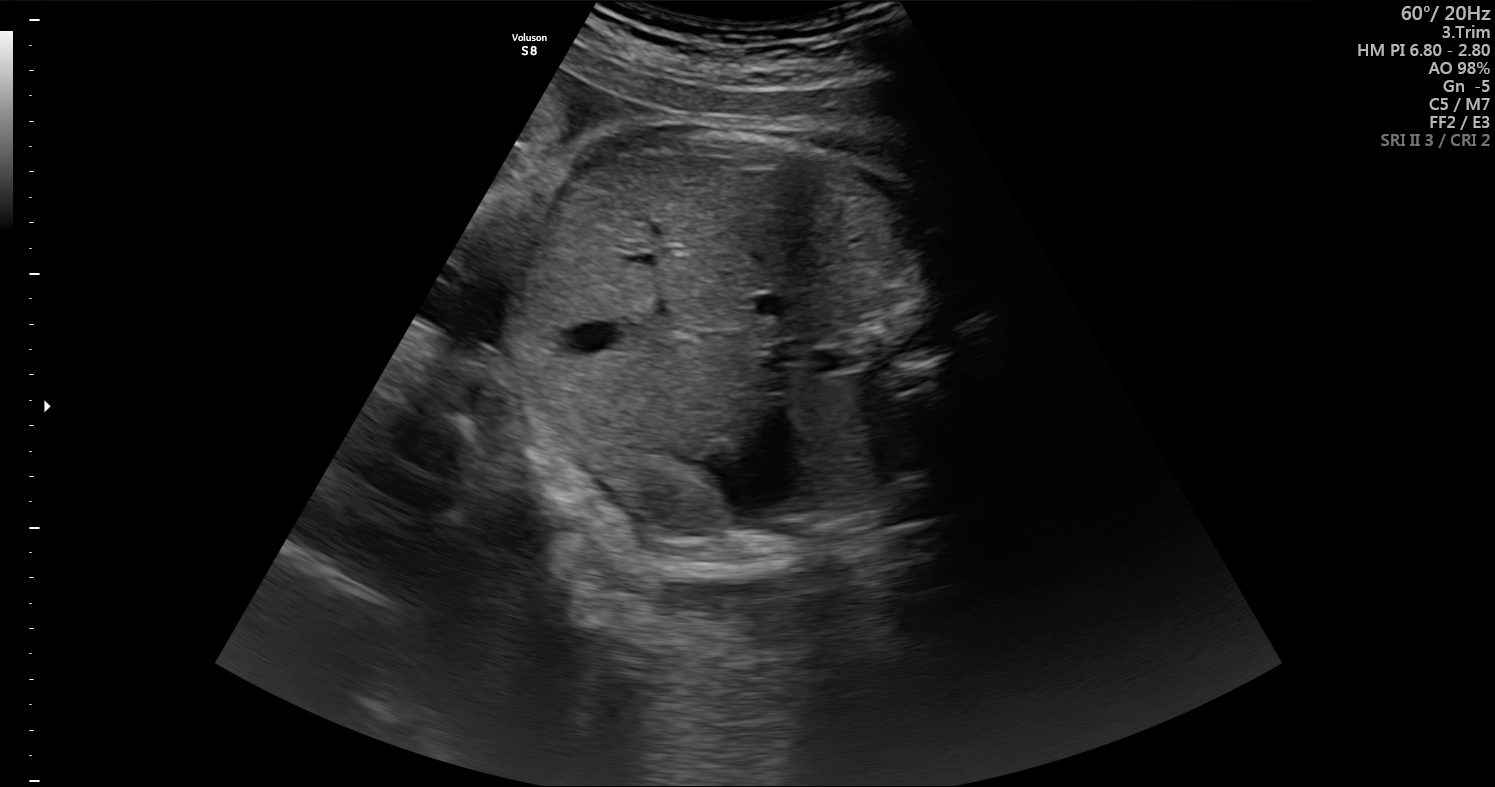
Which standard ultrasound plane is shown: fetal abdomen, fetal brain, fetal femur, fetal thorax, maternal cervix, or other? If it's fetal brain and one of the three standard brain planes (trans-thalamic, trans-cerebellum, trans-ventricular), name which.

Fetal abdomen